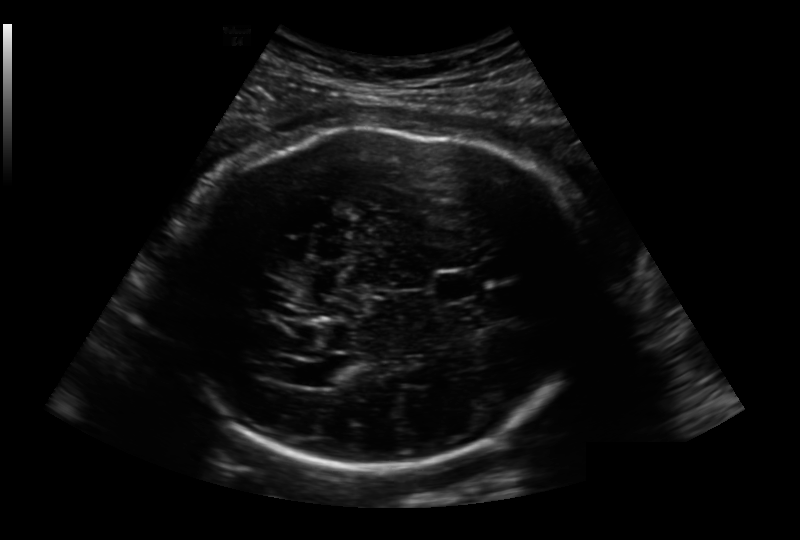
Estimate the fetal head circumference from this 2D ultrasound. Image width: 188.6 mm.

Head circumference: 292.1 mm.